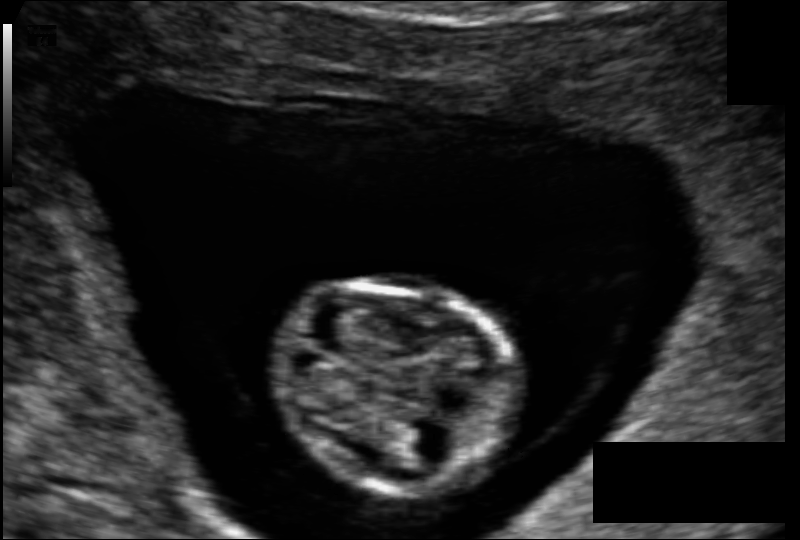
Fetal head ultrasound. Image width: 71.4 mm. Locate the fetal head and, if visible, the cavum septum pellucidum (CSP) and lateral ventricle (LV). Give bounding boxes as [x1,y1,x2,y2].

Head: [275,285,520,490]